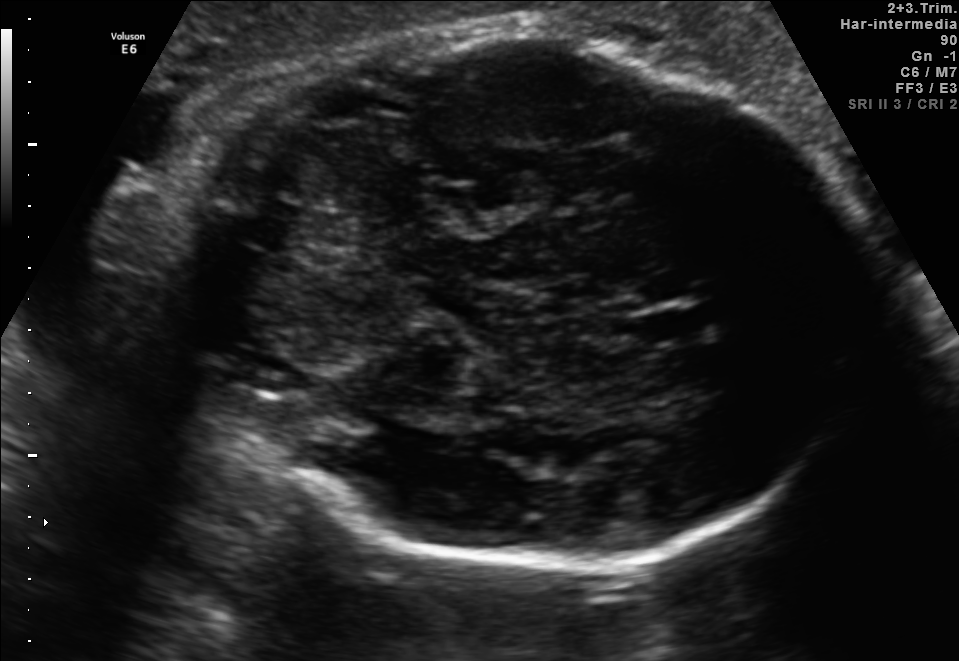
In this fetal brain, trans-cerebellum plane, give the bounding box of the fetal head.

[171,30,856,569]